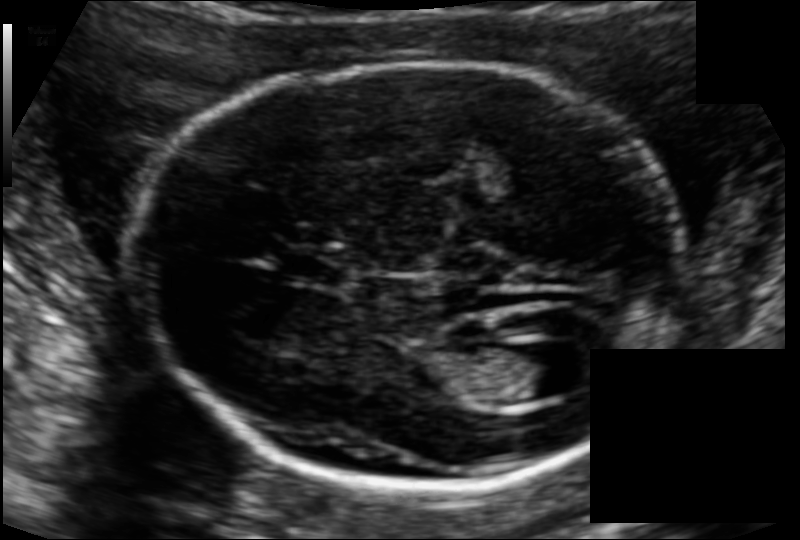
Fetal head ultrasound. Image width: 88.5 mm. Where is the fetal head?

Head bounding box: [123,65,692,484]